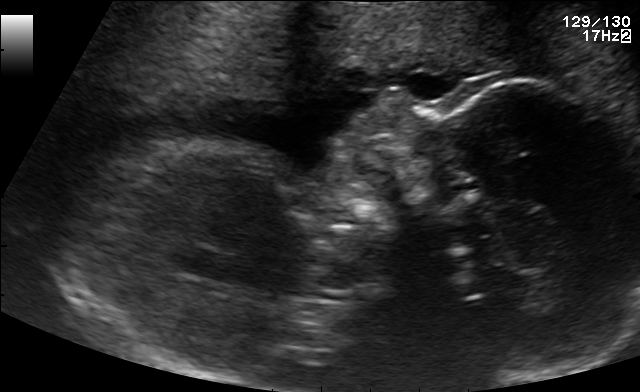
Classify this ultrasound image as one of these — fetal abdomen, fetal brain, fetal femur, fetal thorax, maternal cervix, or other. If it's fetal brain and one of the three standard brain planes (trans-thalamic, trans-cerebellum, trans-ventricular), name which.

Other